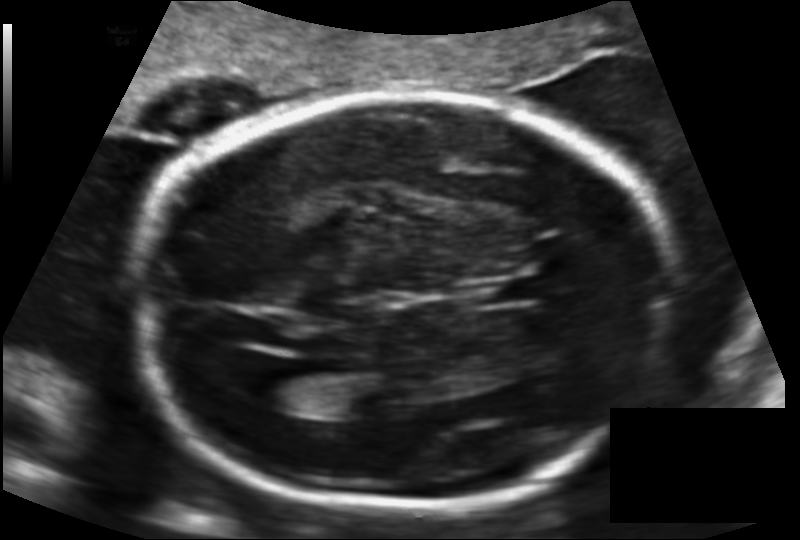
Measure the fetal head circumference shown in this ultrasound image. Image width: 113.0 mm.

Head circumference: 221.3 mm.